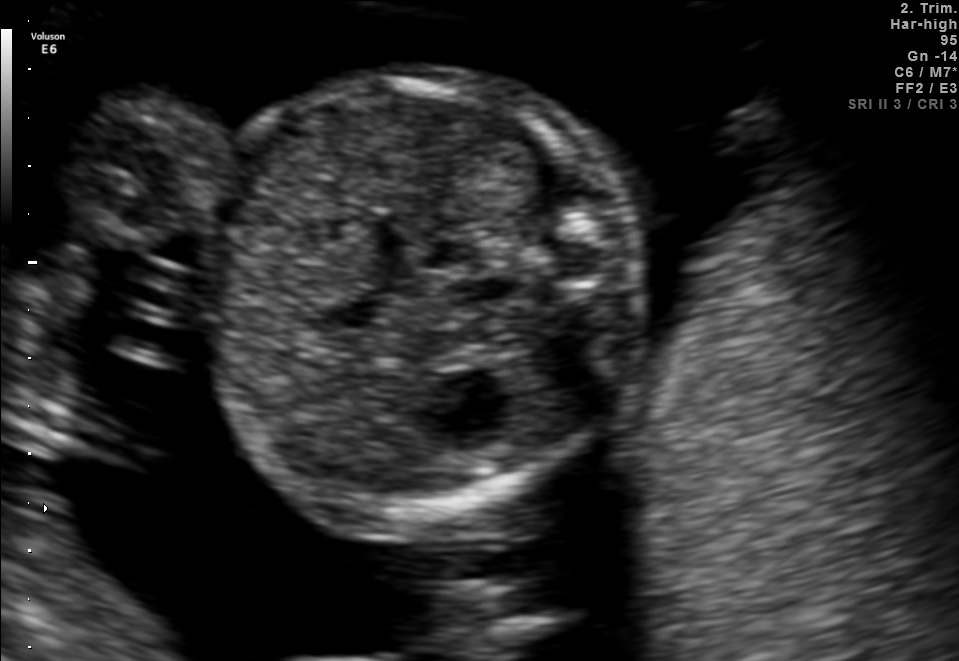
This is a 2D ultrasound frame. Does it show fetal abdomen, fetal brain, fetal femur, fetal thorax, maternal cervix, or other? If it's fetal brain and one of the three standard brain planes (trans-thalamic, trans-cerebellum, trans-ventricular), name which.

Fetal abdomen